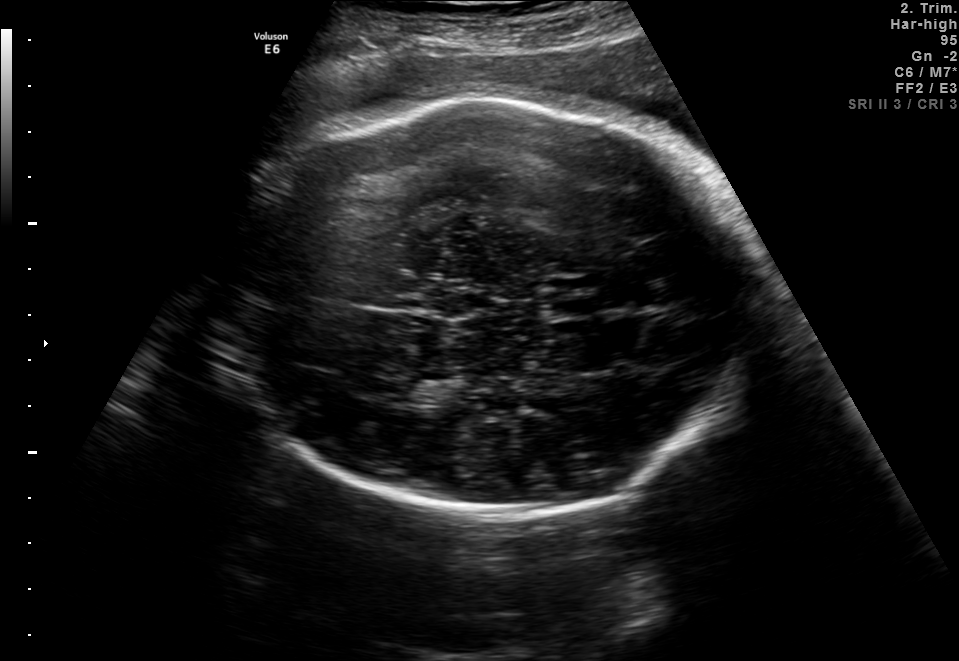
Fetal brain, trans-thalamic plane. Locate the fetal head and, if visible, the cavum septum pellucidum (CSP) and lateral ventricle (LV). Give bounding boxes as [x1,y1,x2,y2].

Head: [214,99,757,514]
CSP: [545,292,599,323]